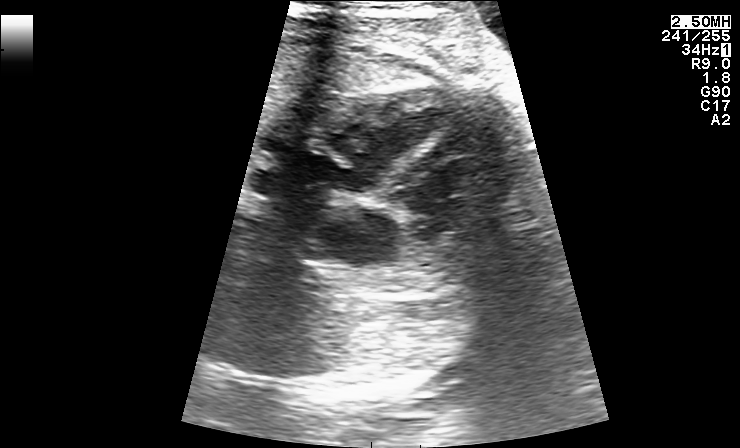
This is a 2D ultrasound frame. Does it show fetal abdomen, fetal brain, fetal femur, fetal thorax, maternal cervix, or other? If it's fetal brain and one of the three standard brain planes (trans-thalamic, trans-cerebellum, trans-ventricular), name which.

Fetal thorax